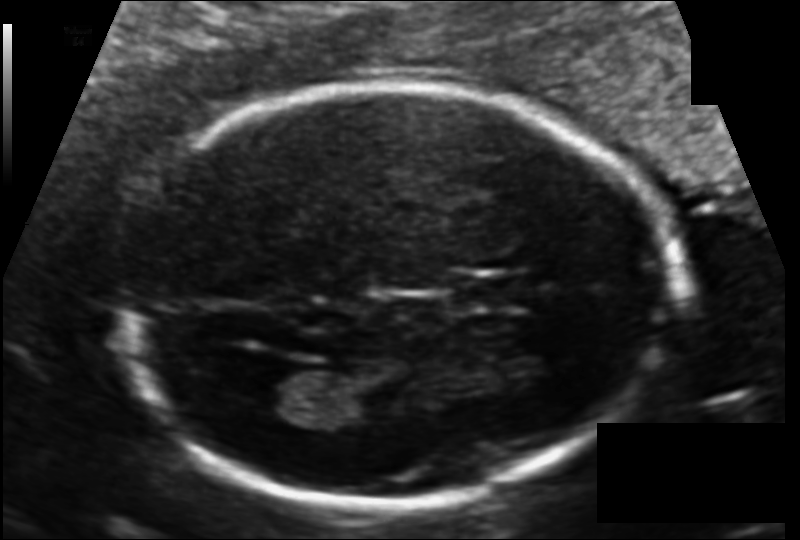
In this fetal head ultrasound, give the bounding box of the lateral ventricle. Image width: 90.0 mm.

[237,355,337,430]